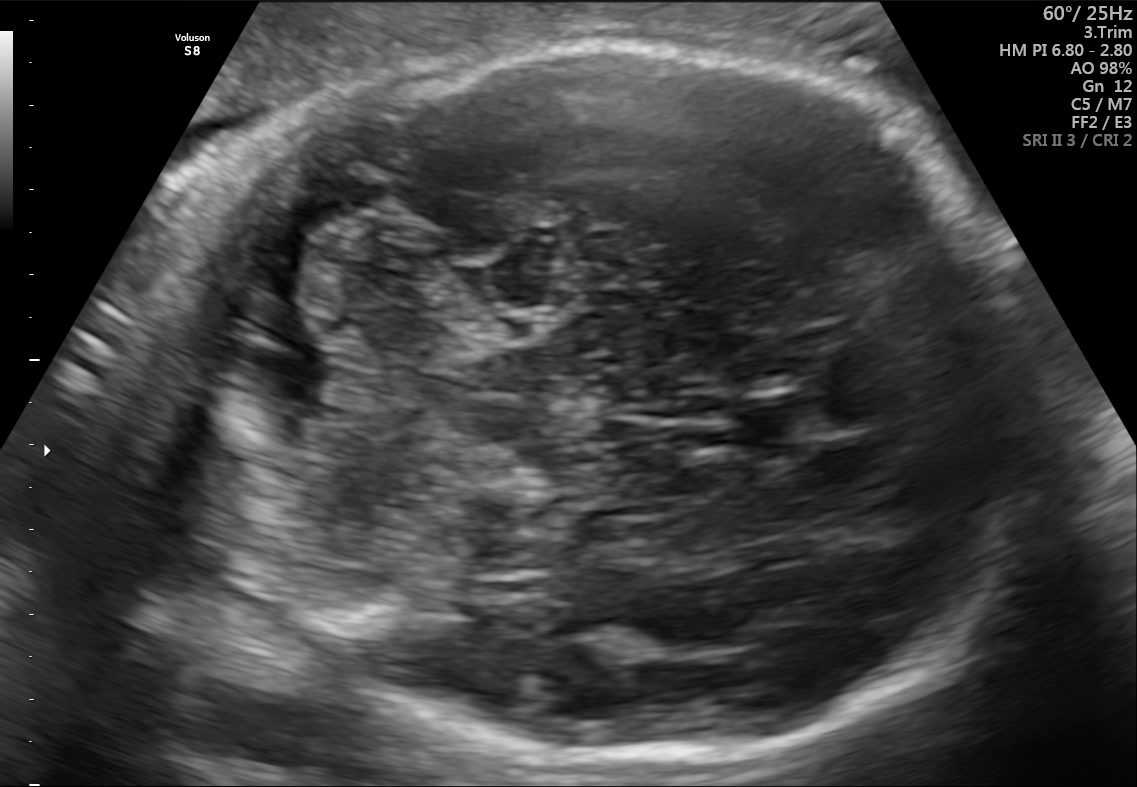
Fetal brain, trans-cerebellum plane. Locate the cavum septum pellucidum.

CSP: [732,386,832,461]